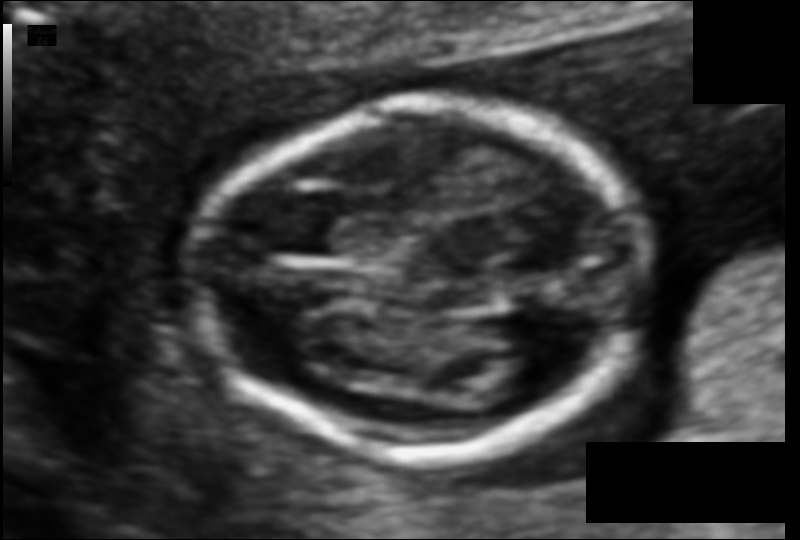
From this fetal ultrasound, estimate the head circumference (image width 61.5 mm).

Head circumference: 101.0 mm.